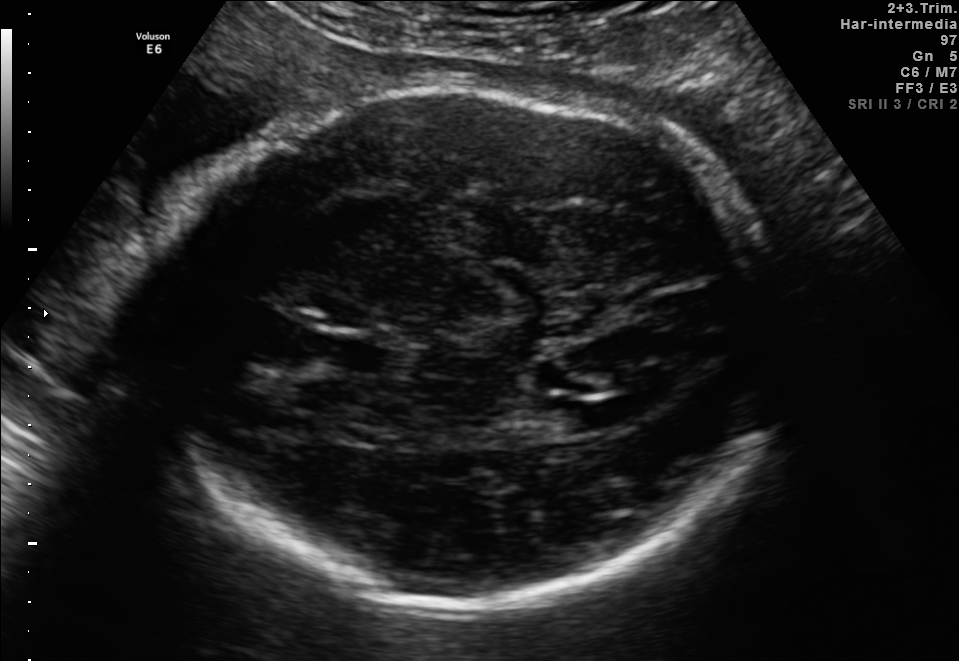
Fetal brain, trans-ventricular plane. Where is the fetal head?

Head bounding box: [132,75,797,606]